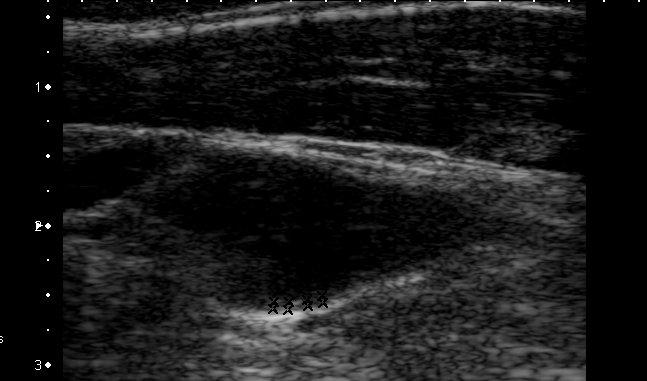
This is a 2D ultrasound frame. Does it show fetal abdomen, fetal brain, fetal femur, fetal thorax, maternal cervix, or other? If it's fetal brain and one of the three standard brain planes (trans-thalamic, trans-cerebellum, trans-ventricular), name which.

Other